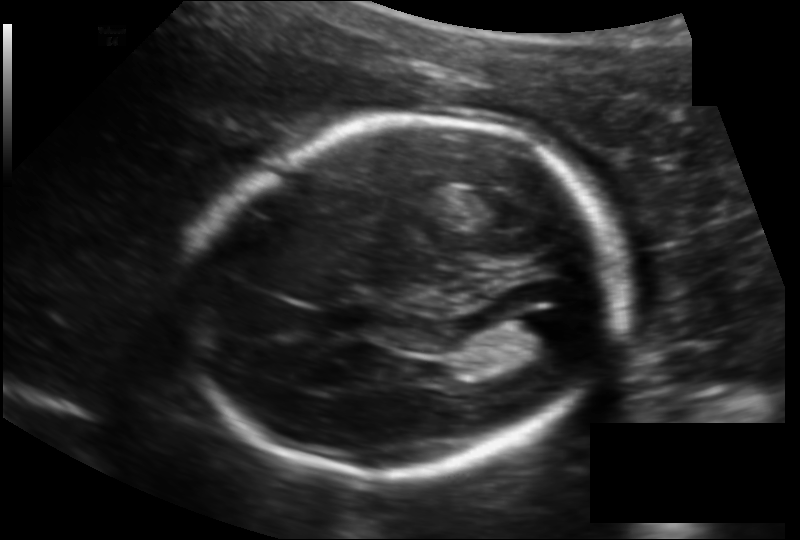
In this fetal head ultrasound, give the bounding box of the lateral ventricle. Image width: 115.9 mm.

[498,305,576,366]